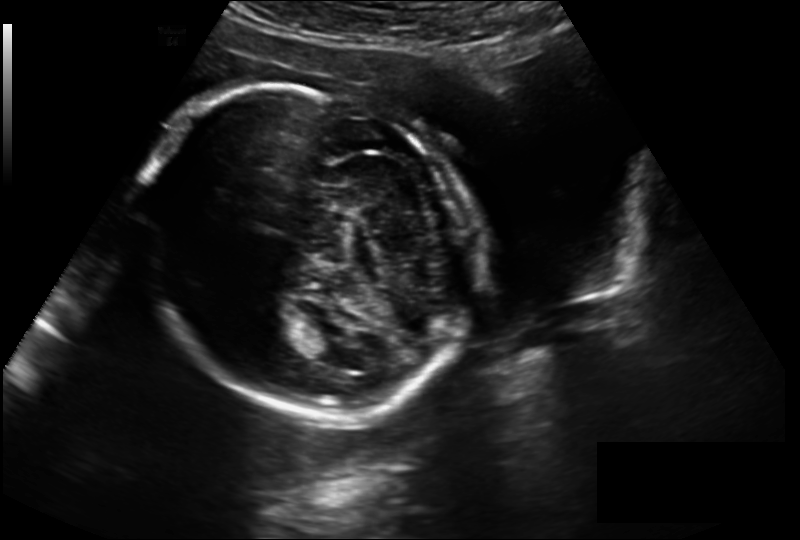
Estimate the fetal head circumference from this 2D ultrasound.

Head circumference: 224.7 mm (image width 168.8 mm).